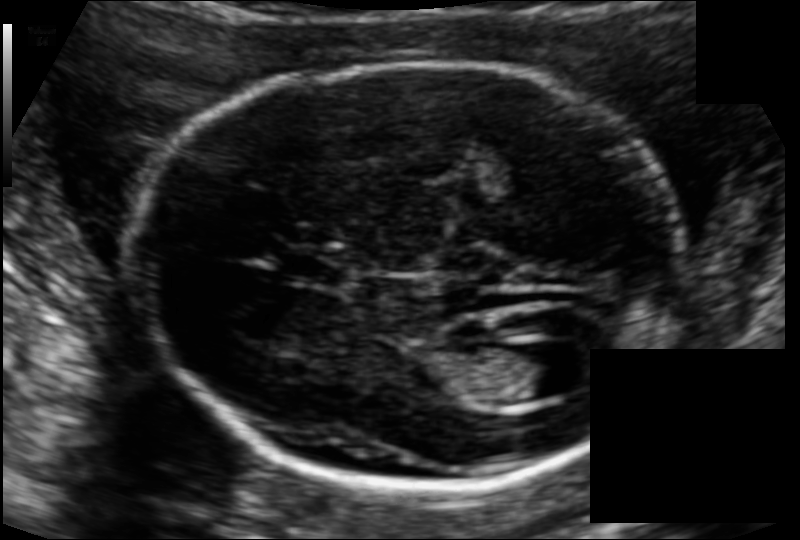
Estimate the fetal head circumference from this 2D ultrasound.

Head circumference: 175.2 mm (image width 88.5 mm).